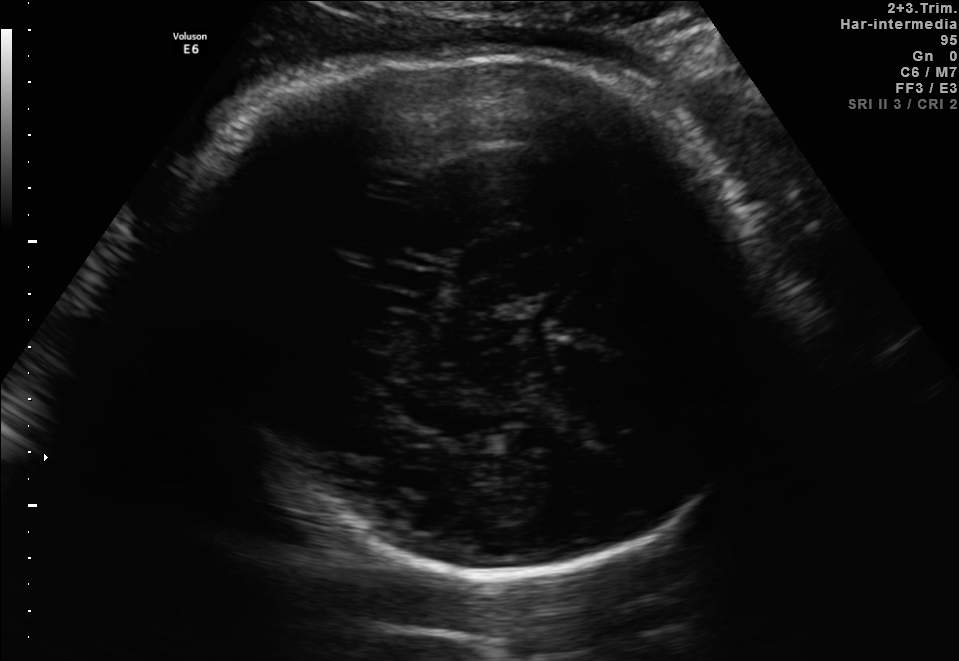
This is a 2D ultrasound frame. Does it show fetal abdomen, fetal brain, fetal femur, fetal thorax, maternal cervix, or other? If it's fetal brain and one of the three standard brain planes (trans-thalamic, trans-cerebellum, trans-ventricular), name which.

Fetal brain (trans-thalamic plane)